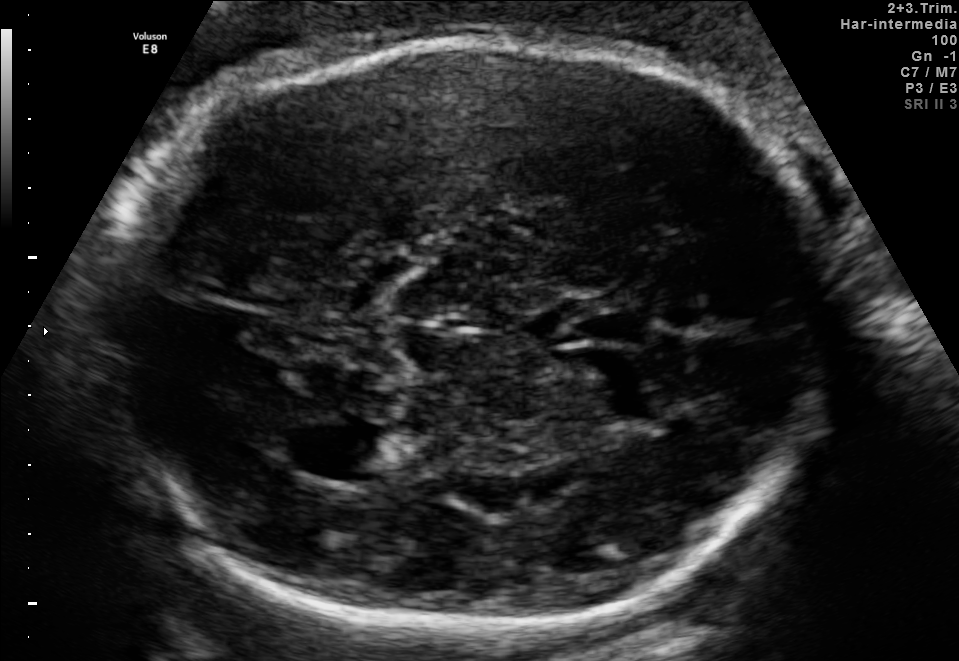
Fetal brain, trans-thalamic plane. Locate the fetal head.

Head: [91,37,834,630]